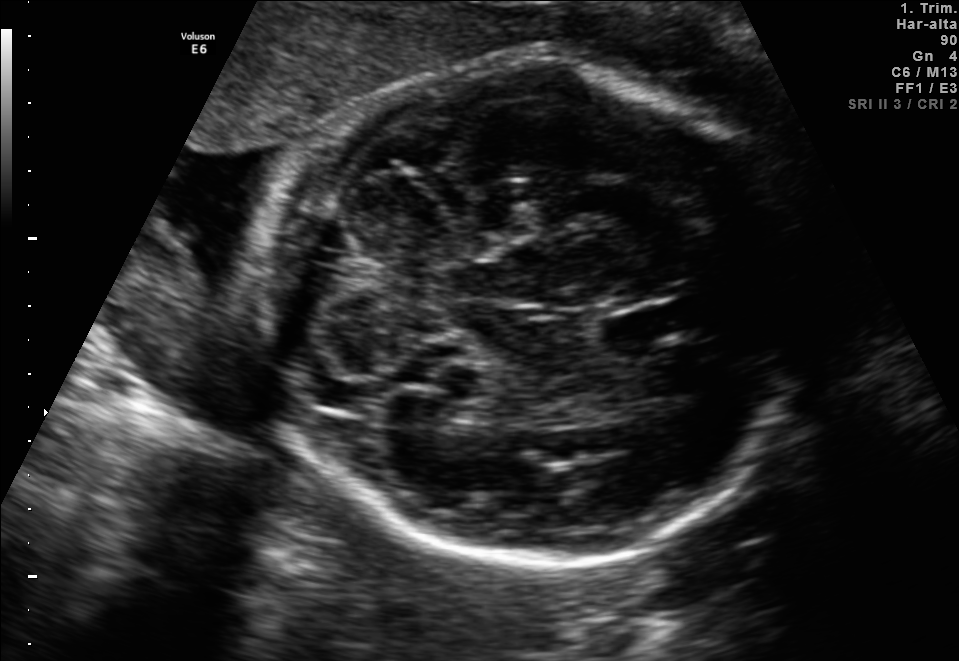
Fetal brain, trans-cerebellum plane. Locate the fetal head.

Head: [251,51,798,568]